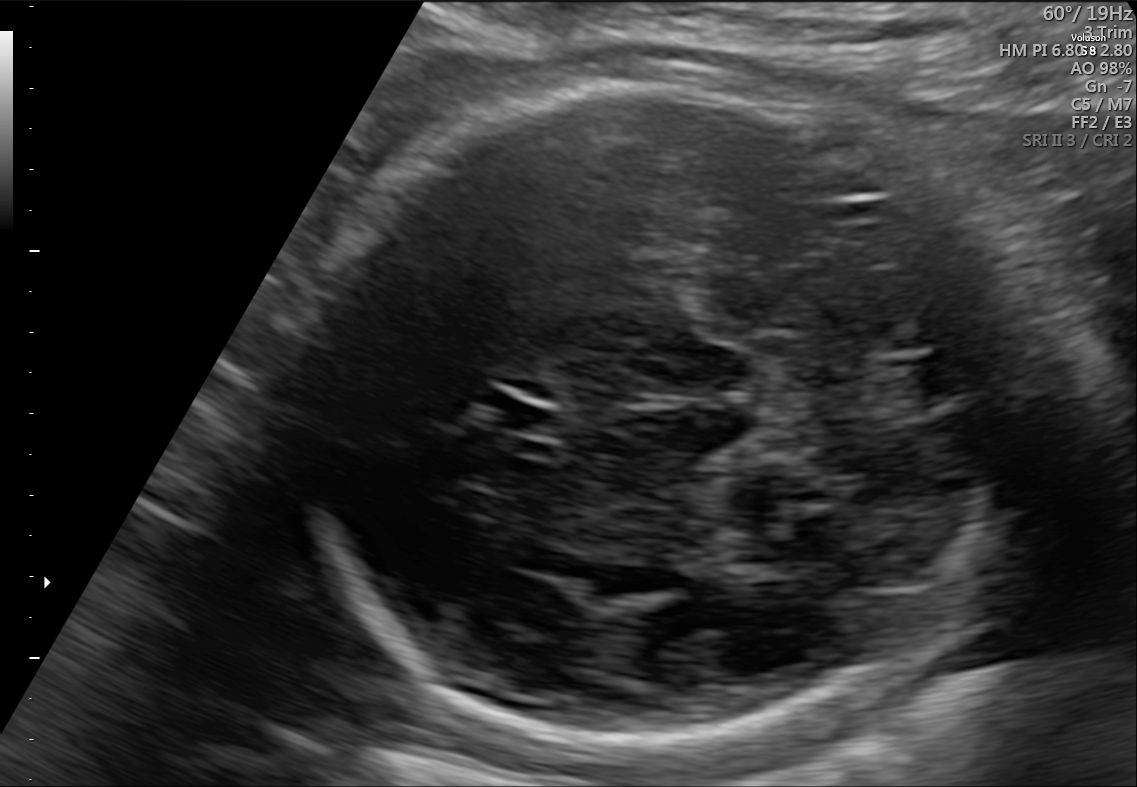
Fetal brain, trans-cerebellum plane. Where is the cavum septum pellucidum?

CSP bounding box: [478,385,562,445]